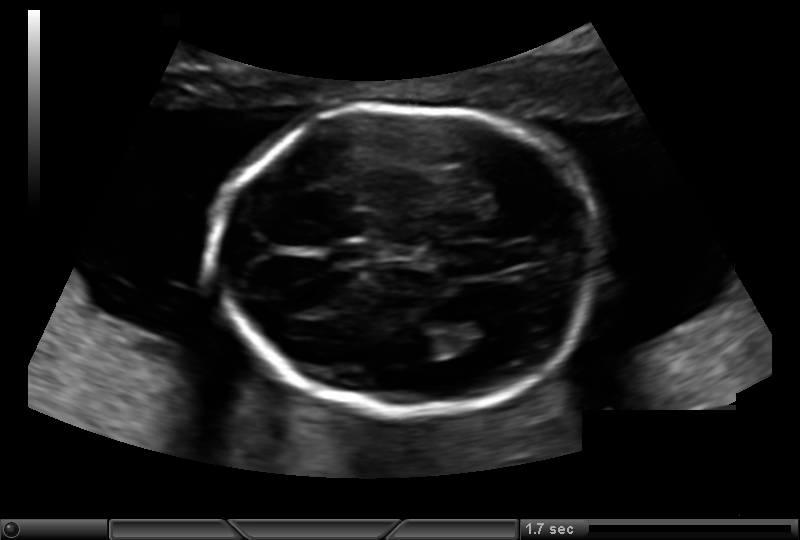
Measure the fetal head circumference shown in this ultrasound image. Image width: 107.7 mm.

Head circumference: 154.6 mm.